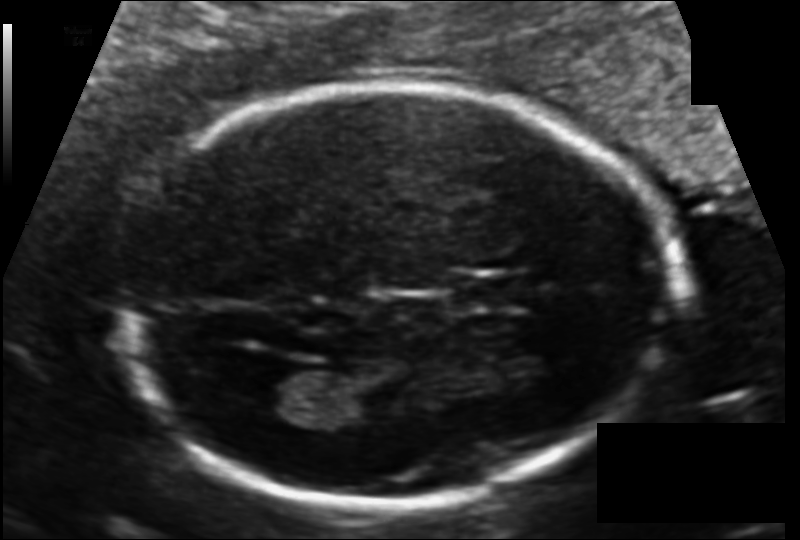
Fetal head ultrasound. Image width: 90.0 mm. Give [x1,y1,x2,y2] bounding boxes for each visible structure among: fetal head, CSP, LV.

Head: [116,87,679,507]
CSP: [451,276,526,309]
Lateral ventricle: [237,355,337,430]